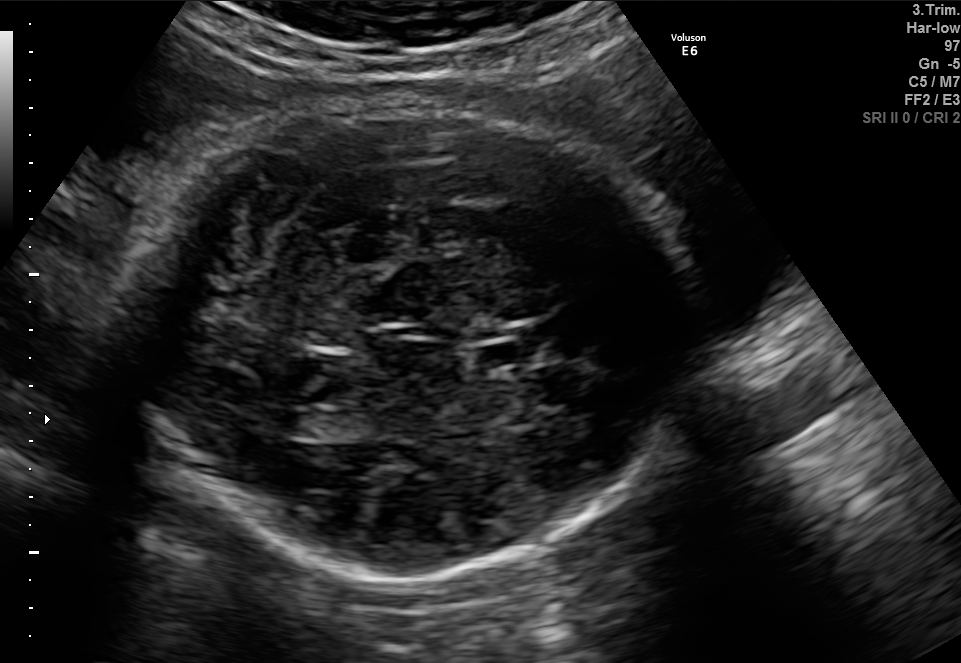
Fetal brain, trans-ventricular plane. Where is the fetal head?

Head bounding box: [127,101,701,582]